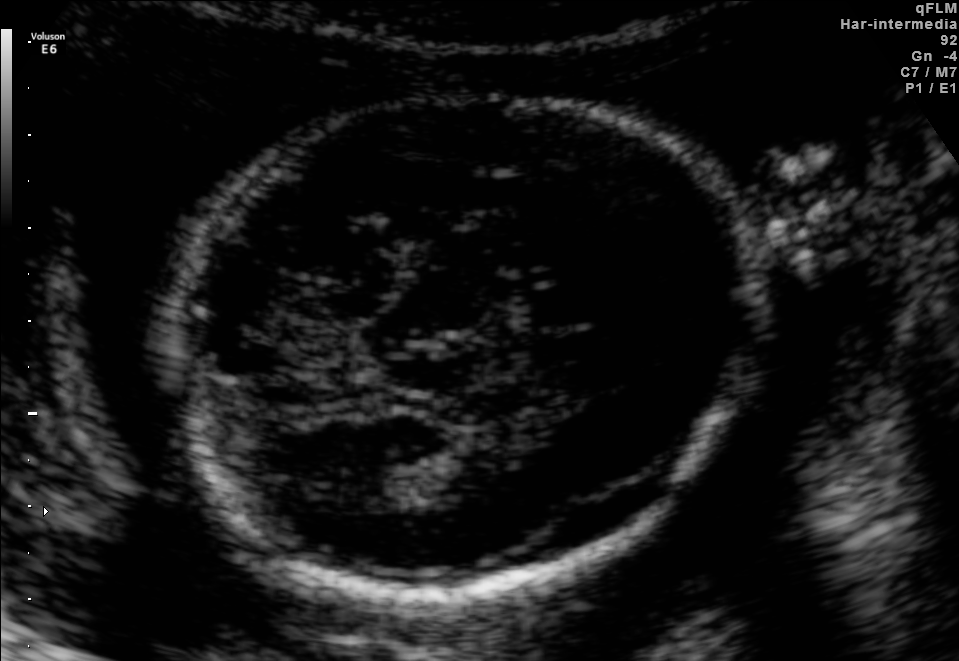
Fetal brain, trans-thalamic plane. Where is the lateral ventricle?

Lateral ventricle bounding box: [331,464,404,514]